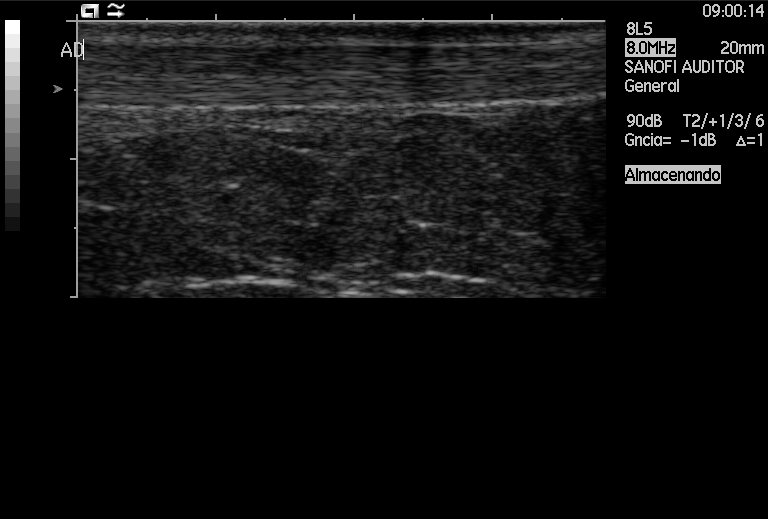
Classify this ultrasound image as one of these — fetal abdomen, fetal brain, fetal femur, fetal thorax, maternal cervix, or other. If it's fetal brain and one of the three standard brain planes (trans-thalamic, trans-cerebellum, trans-ventricular), name which.

Other